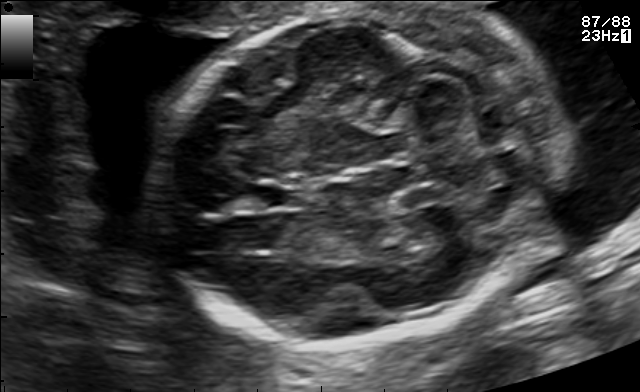
Fetal brain, trans-cerebellum plane. Where is the fetal head?

Head bounding box: [153,9,564,345]